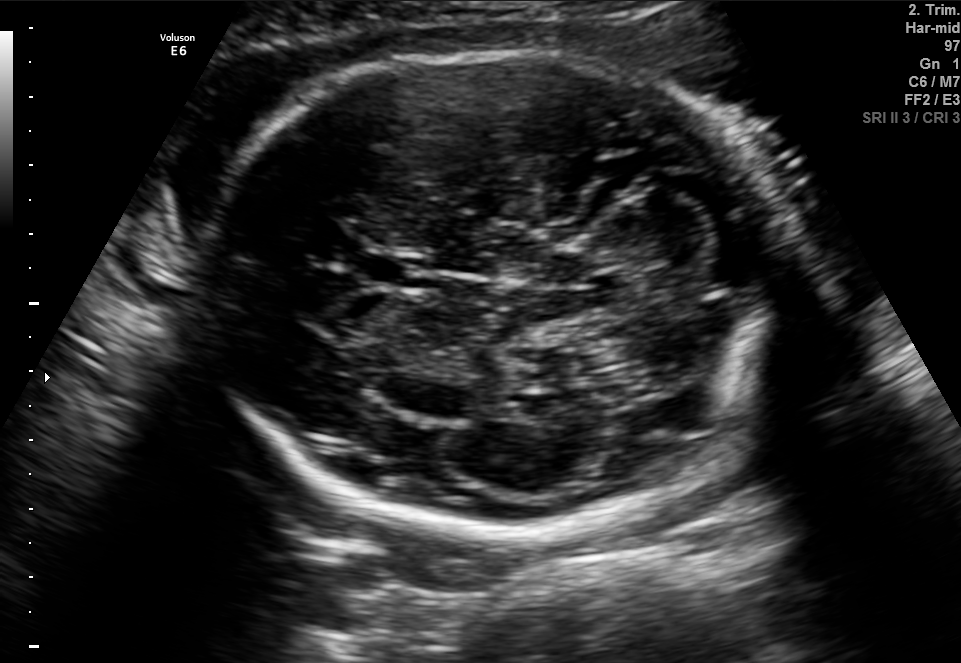
Fetal brain, trans-cerebellum plane. Locate the cavum septum pellucidum.

CSP: [359,248,430,293]